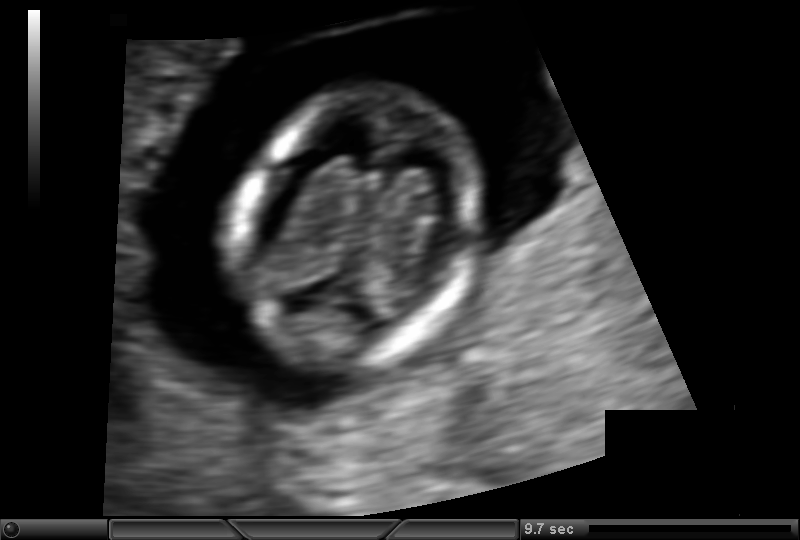
Fetal head ultrasound. Image width: 73.8 mm. Locate the fetal head and, if visible, the cavum septum pellucidum (CSP) and lateral ventricle (LV). Give bounding boxes as [x1,y1,x2,y2].

Head: [229,84,489,376]